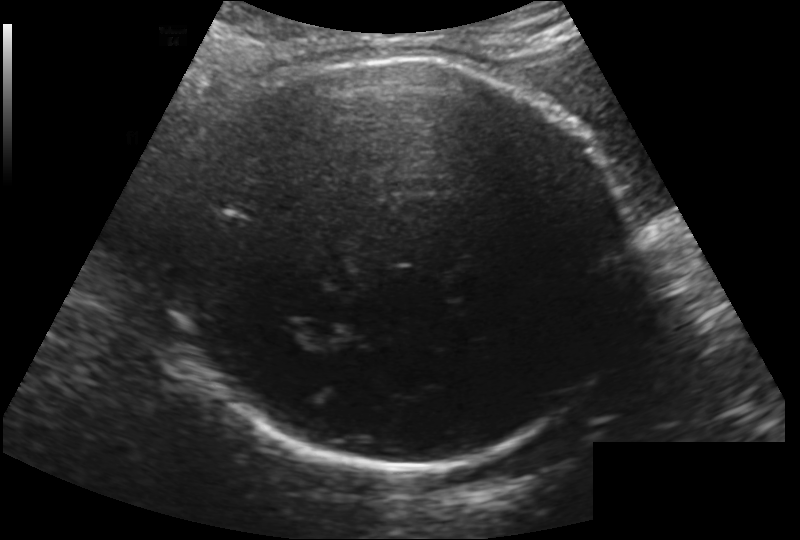
Fetal head ultrasound. Image width: 160.1 mm. Give [x1,y1,x2,y2] bounding boxes for each visible structure among: fetal head, CSP, LV.

Head: [166,59,632,471]